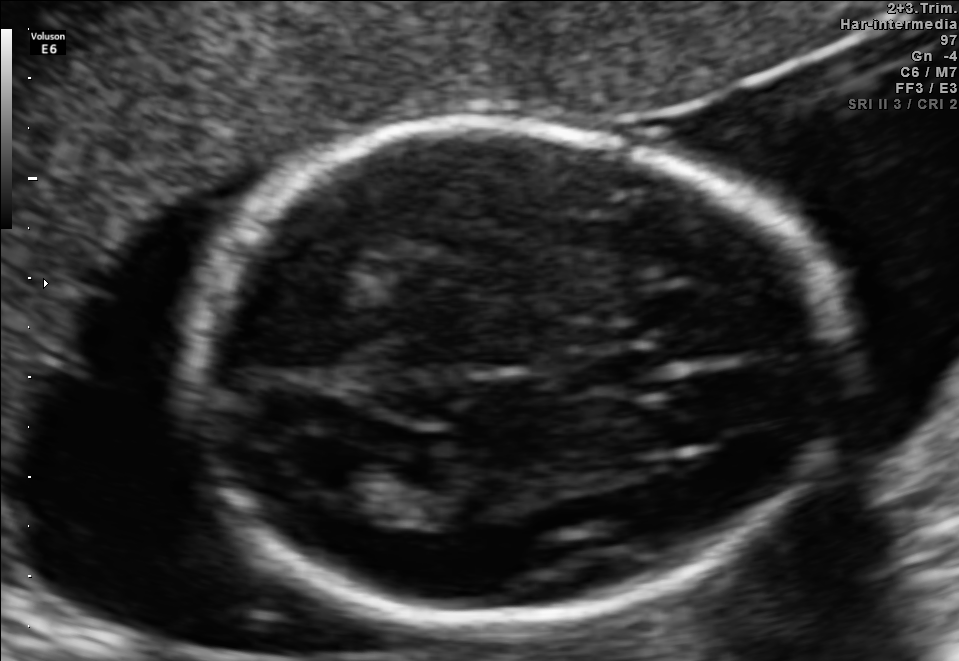
In this fetal brain, trans-ventricular plane, give the bounding box of the lateral ventricle.

[283,433,381,501]